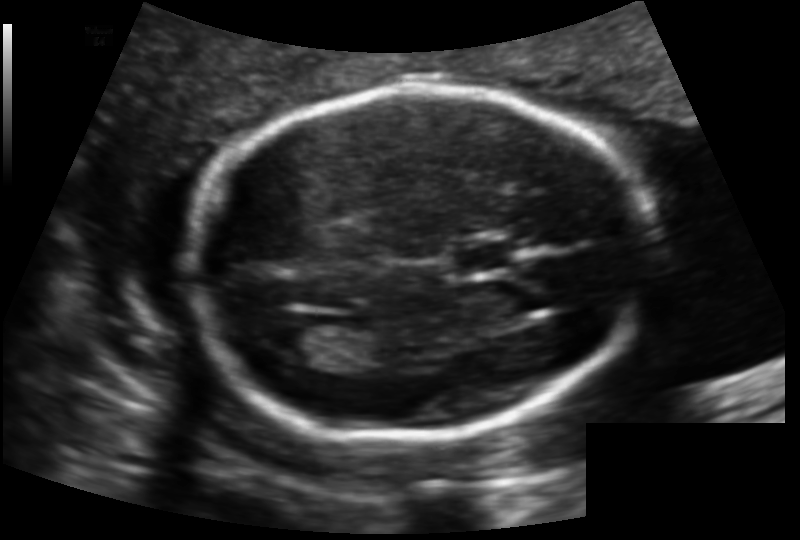
Fetal head ultrasound. Image width: 103.4 mm. Locate the fetal head.

Head: [189,86,652,435]